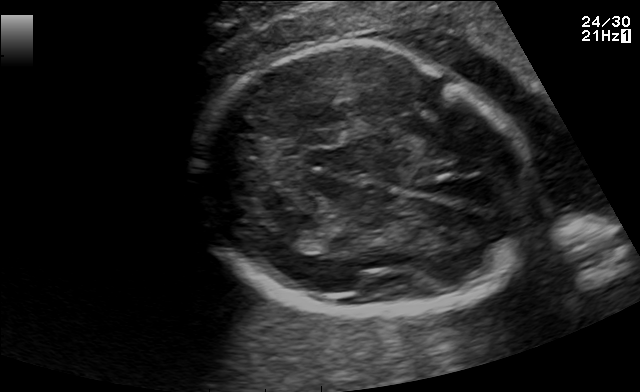
Fetal brain, trans-thalamic plane. Locate the fetal head and, if visible, the cavum septum pellucidum (CSP) and lateral ventricle (LV). Give bounding boxes as [x1,y1,x2,y2].

Head: [196,44,535,320]